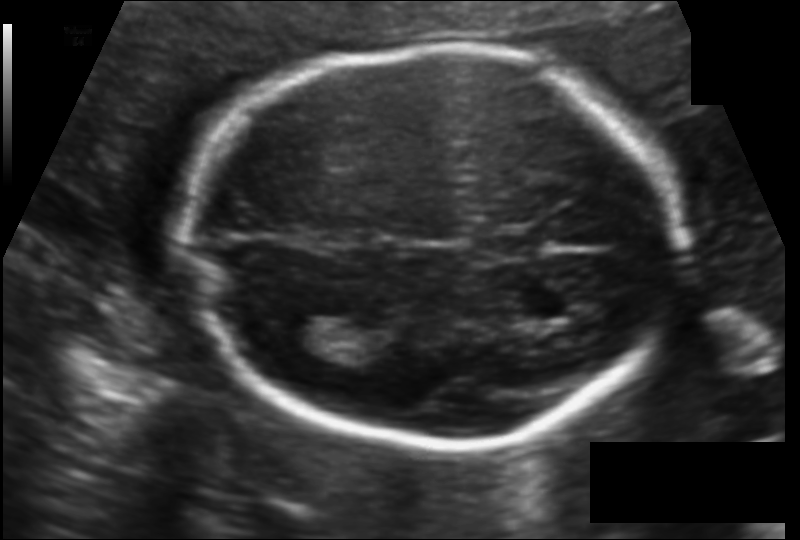
In this fetal head ultrasound, give the bounding box of the fetal head. Image width: 99.4 mm.

[188,47,681,444]